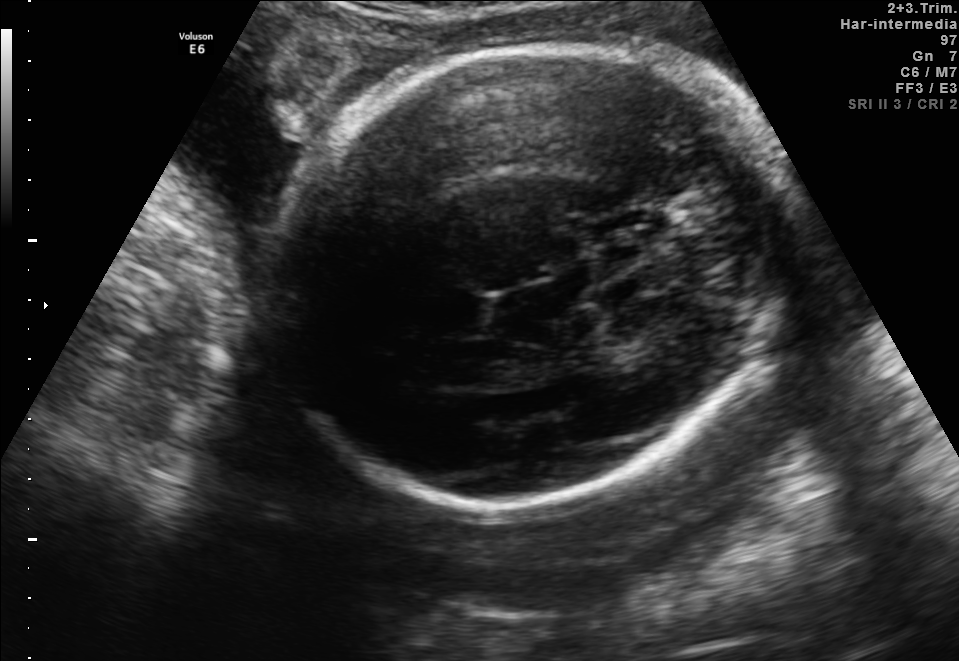
In this fetal brain, trans-thalamic plane, give the bounding box of the fetal head.

[266,43,787,510]